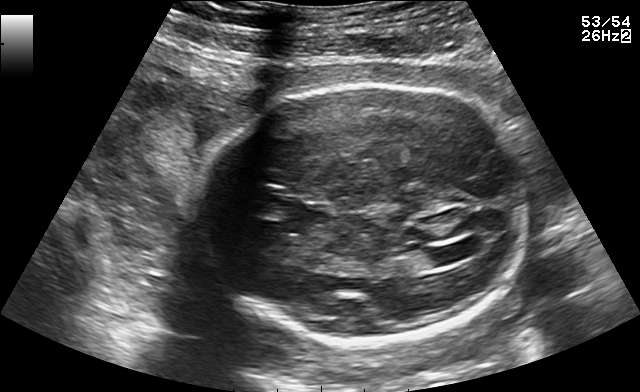
Fetal brain, trans-ventricular plane. Locate the lateral ventricle.

Lateral ventricle: [428,239,473,268]